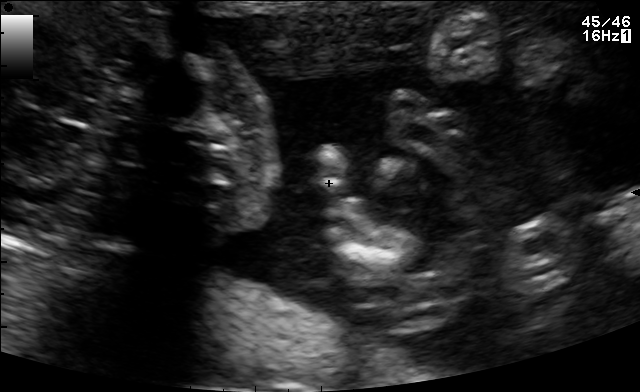
Classify this ultrasound image as one of these — fetal abdomen, fetal brain, fetal femur, fetal thorax, maternal cervix, or other. If it's fetal brain and one of the three standard brain planes (trans-thalamic, trans-cerebellum, trans-ventricular), name which.

Other